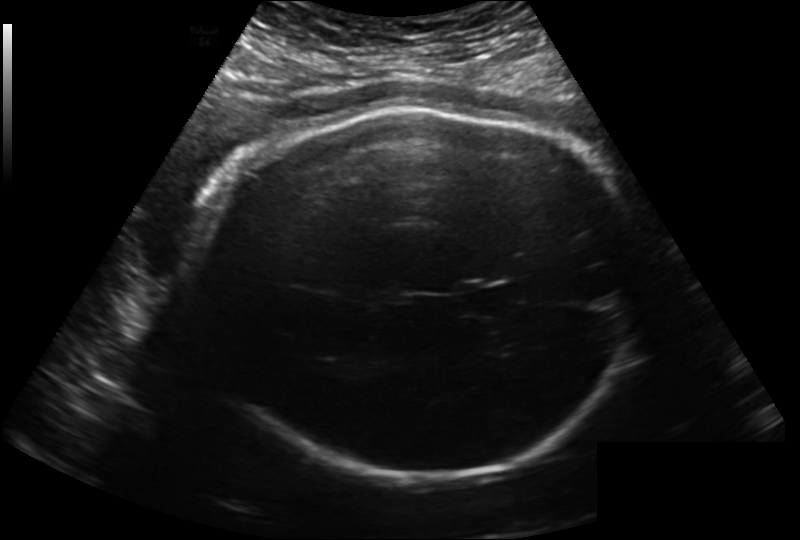
Fetal head ultrasound. Image width: 177.2 mm. Locate the fetal head and, if visible, the cavum septum pellucidum (CSP) and lateral ventricle (LV). Give bounding boxes as [x1,y1,x2,y2].

Head: [196,106,639,480]